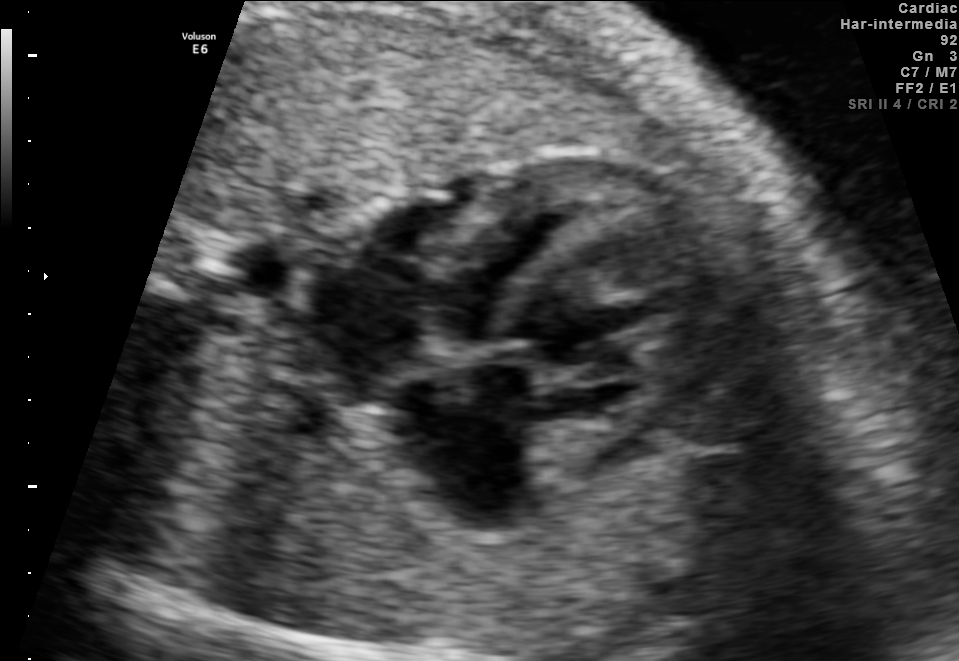
Classify this ultrasound image as one of these — fetal abdomen, fetal brain, fetal femur, fetal thorax, maternal cervix, or other. If it's fetal brain and one of the three standard brain planes (trans-thalamic, trans-cerebellum, trans-ventricular), name which.

Fetal thorax